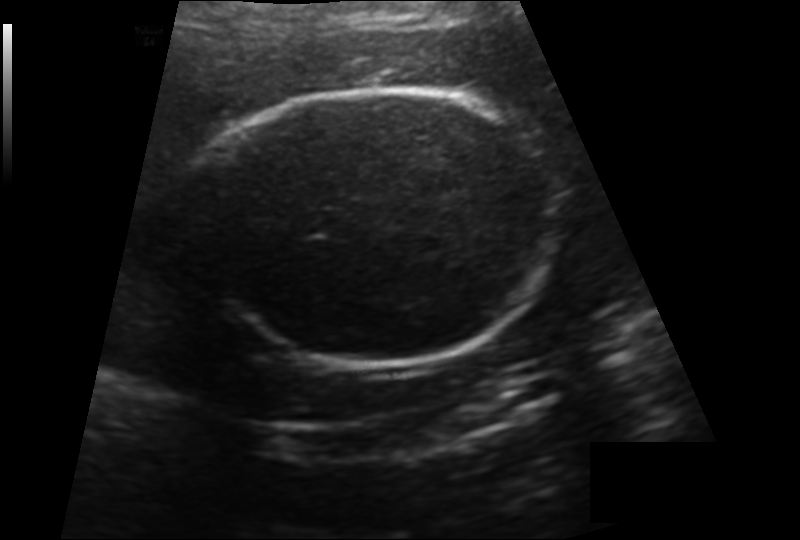
Measure the fetal head circumference shown in this ultrasound image. Image width: 133.0 mm.

Head circumference: 176.3 mm.